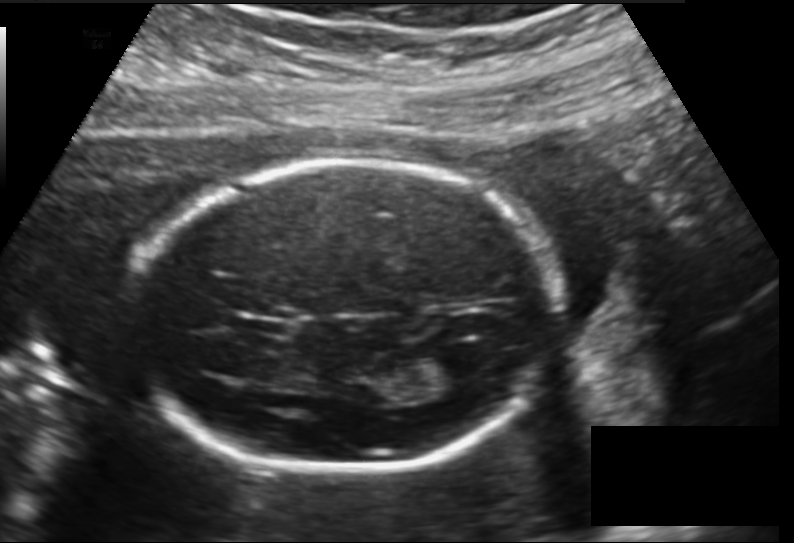
What is the fetal head circumference? Image width is 124.7 mm.

188.8 mm